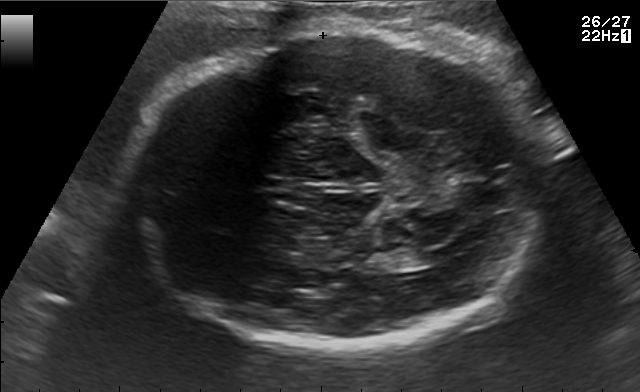
Fetal brain, trans-ventricular plane. Locate the cavum septum pellucidum.

CSP: [263,174,322,197]